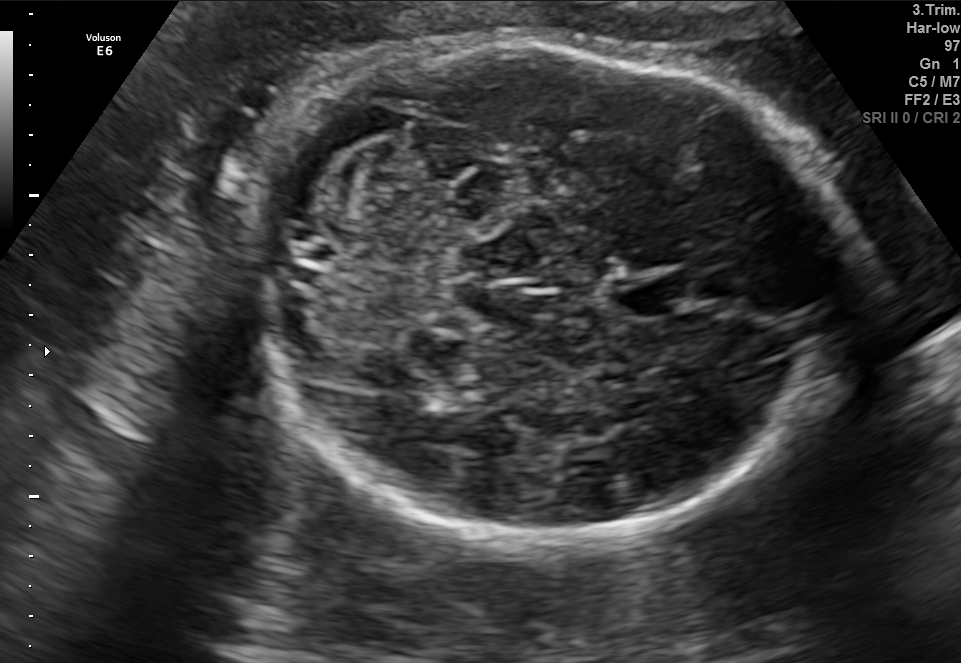
Fetal brain, trans-cerebellum plane. Give [x1,y1,x2,y2] bounding boxes for each visible structure among: fetal head, CSP, LV.

Head: [250,42,848,543]
CSP: [609,265,696,329]